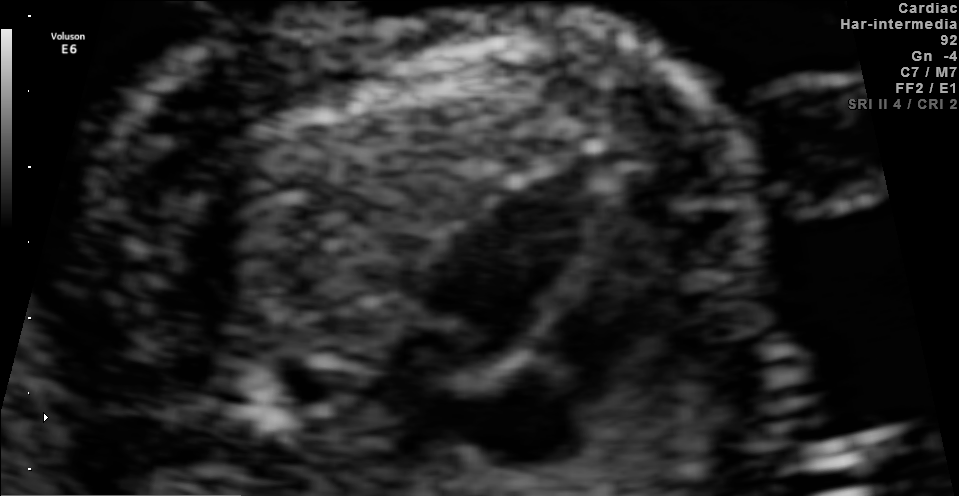
Which standard ultrasound plane is shown: fetal abdomen, fetal brain, fetal femur, fetal thorax, maternal cervix, or other? If it's fetal brain and one of the three standard brain planes (trans-thalamic, trans-cerebellum, trans-ventricular), name which.

Fetal thorax